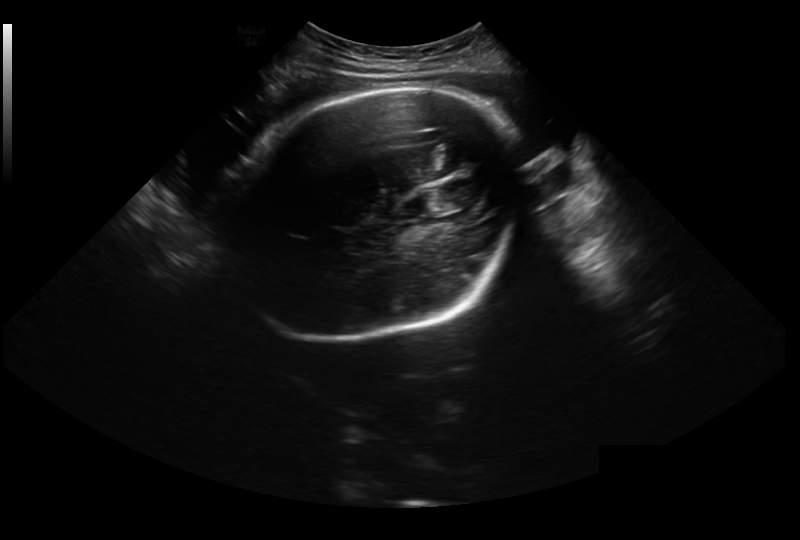
Measure the fetal head circumference shown in this ultrasound image. Image width: 260.9 mm.

Head circumference: 296.8 mm.